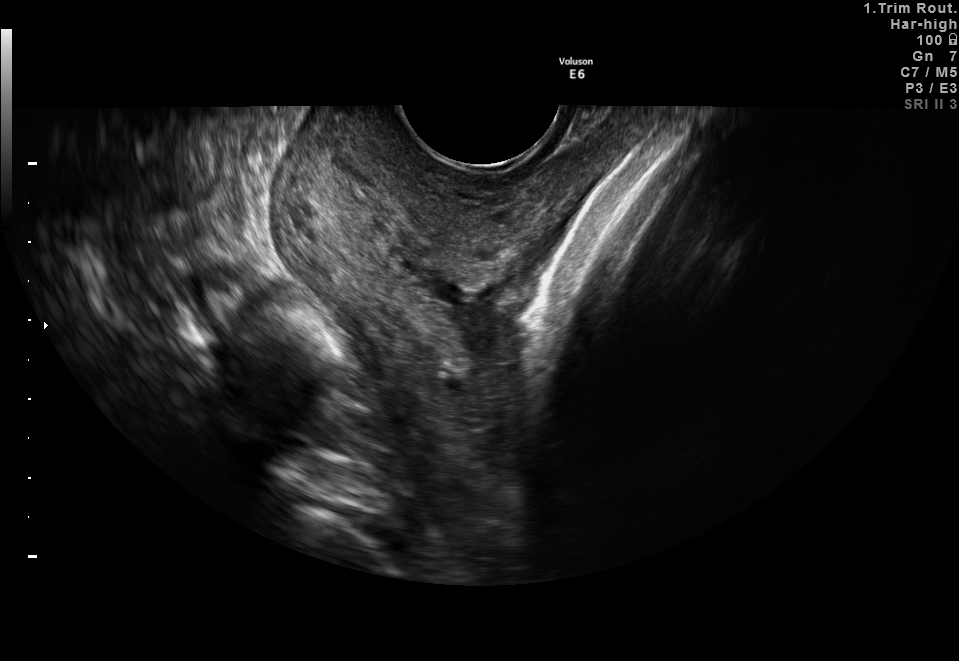
This is a 2D ultrasound frame. Does it show fetal abdomen, fetal brain, fetal femur, fetal thorax, maternal cervix, or other? If it's fetal brain and one of the three standard brain planes (trans-thalamic, trans-cerebellum, trans-ventricular), name which.

Maternal cervix